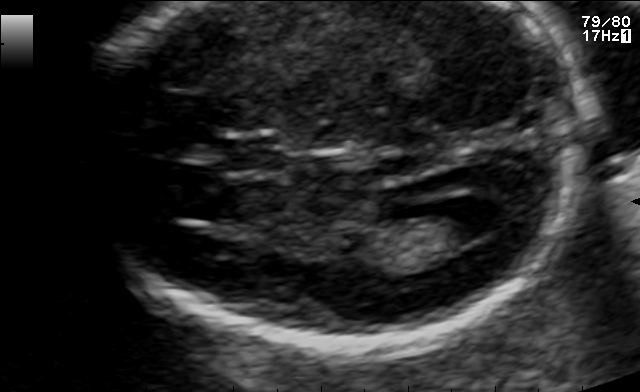
Fetal brain, trans-ventricular plane. Give [x1,y1,x2,y2] bounding boxes for each visible structure among: CSP, LV.

CSP: [222,135,280,172]
Lateral ventricle: [424,184,511,251]